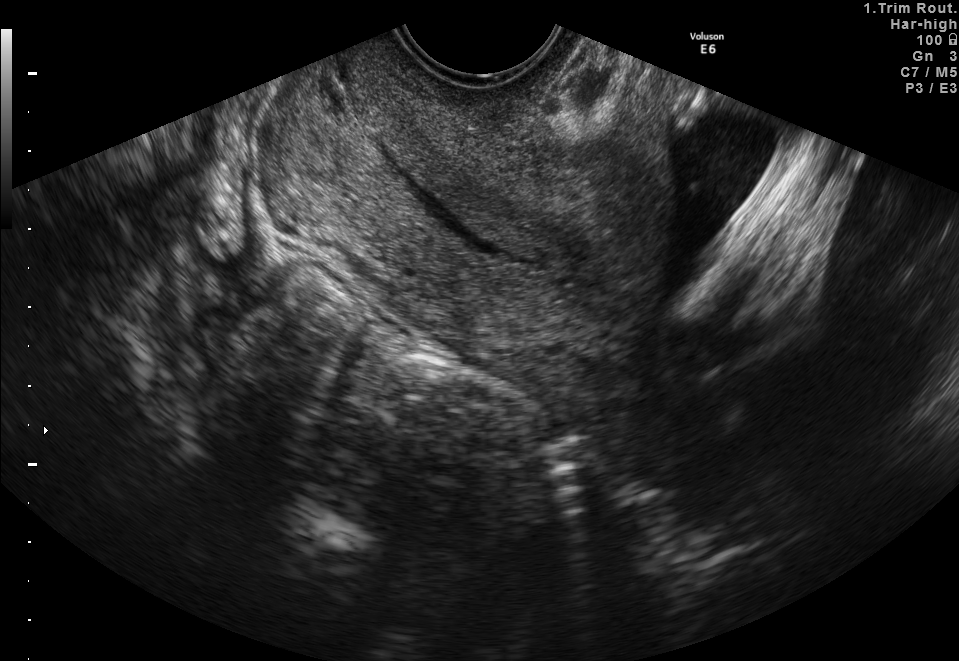
Identify the standard plane in this ultrasound image: fetal abdomen, fetal brain, fetal femur, fetal thorax, maternal cervix, or other. If it's fetal brain and one of the three standard brain planes (trans-thalamic, trans-cerebellum, trans-ventricular), name which.

Maternal cervix